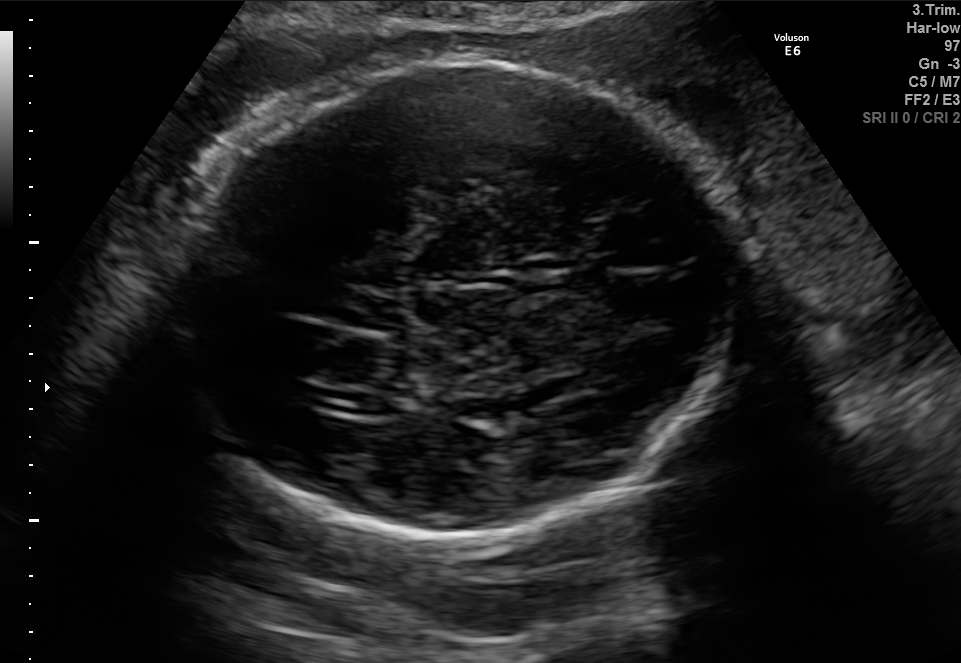
In this fetal brain, trans-ventricular plane, give bounding boxes for the head outline, cavum septum pellucidum (CSP), and lateral ventricle (LV), where visible.

Head: [153,55,756,544]
CSP: [563,263,615,298]
Lateral ventricle: [347,392,392,419]